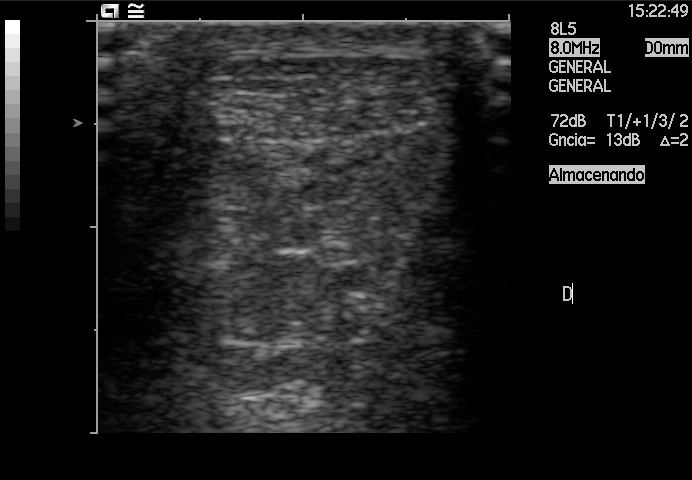
This is a 2D ultrasound frame. Does it show fetal abdomen, fetal brain, fetal femur, fetal thorax, maternal cervix, or other? If it's fetal brain and one of the three standard brain planes (trans-thalamic, trans-cerebellum, trans-ventricular), name which.

Other